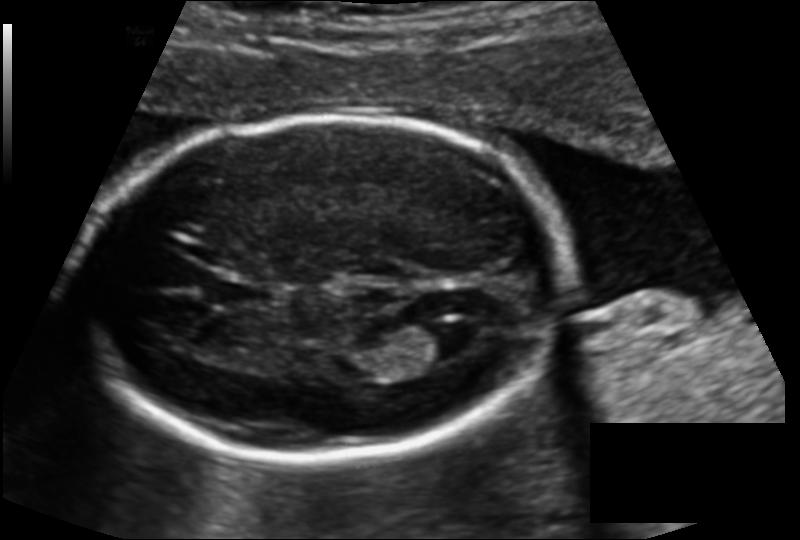
Estimate the fetal head circumference from this 2D ultrasound. Image width: 109.1 mm.

Head circumference: 183.1 mm.